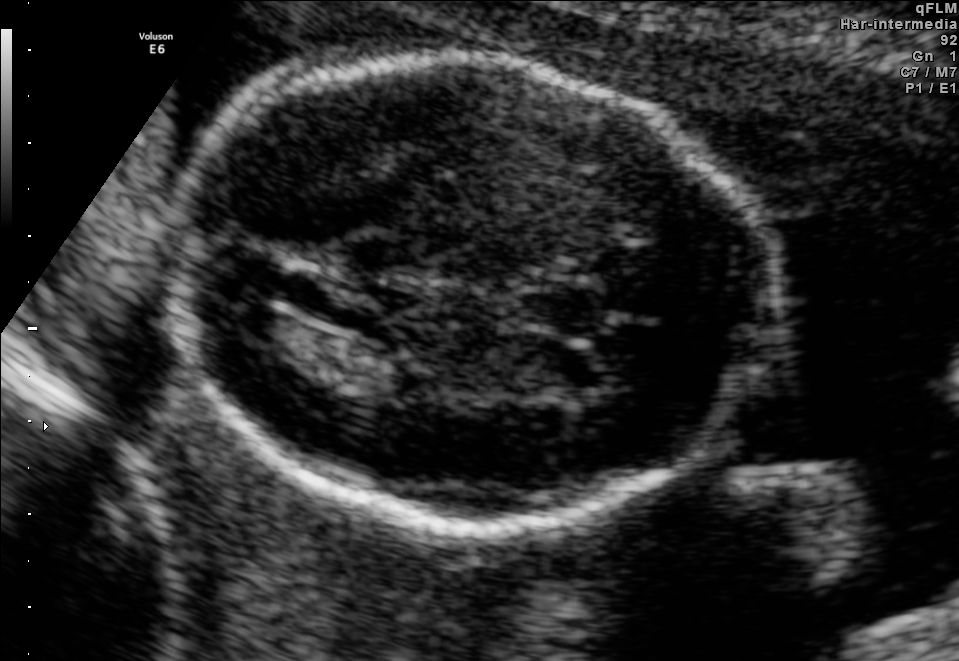
Fetal brain, trans-thalamic plane. Locate the lateral ventricle.

Lateral ventricle: [214,285,301,355]